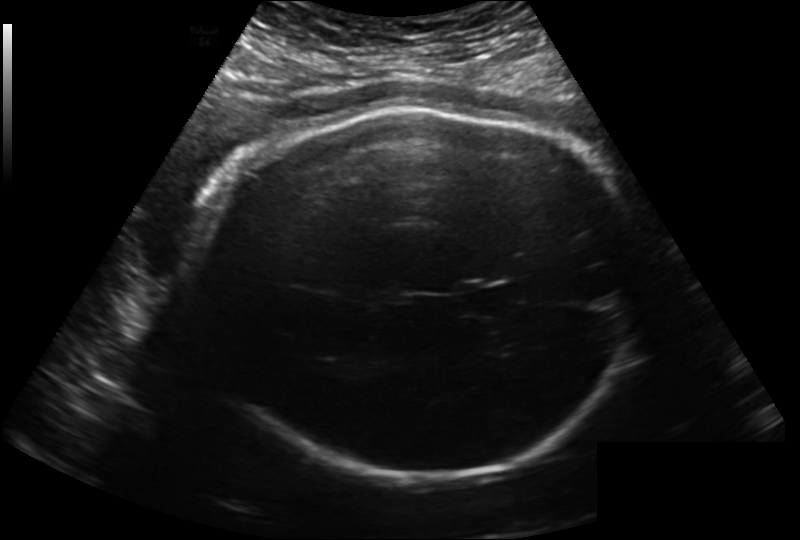
Fetal head ultrasound. Image width: 177.2 mm. Where is the fetal head?

Head bounding box: [196,106,639,480]